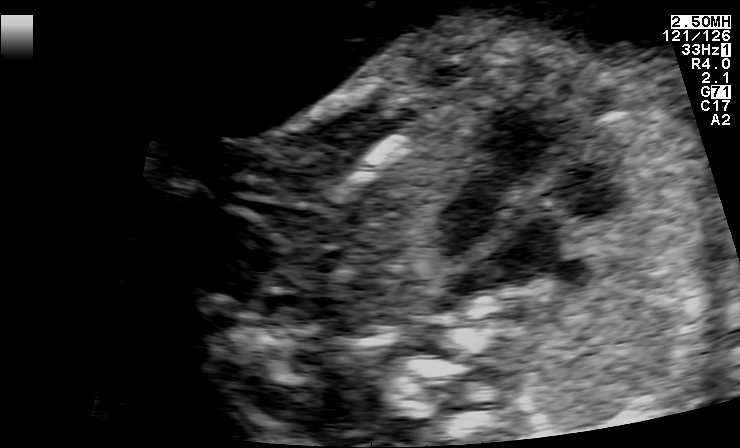
Classify this ultrasound image as one of these — fetal abdomen, fetal brain, fetal femur, fetal thorax, maternal cervix, or other. If it's fetal brain and one of the three standard brain planes (trans-thalamic, trans-cerebellum, trans-ventricular), name which.

Fetal thorax